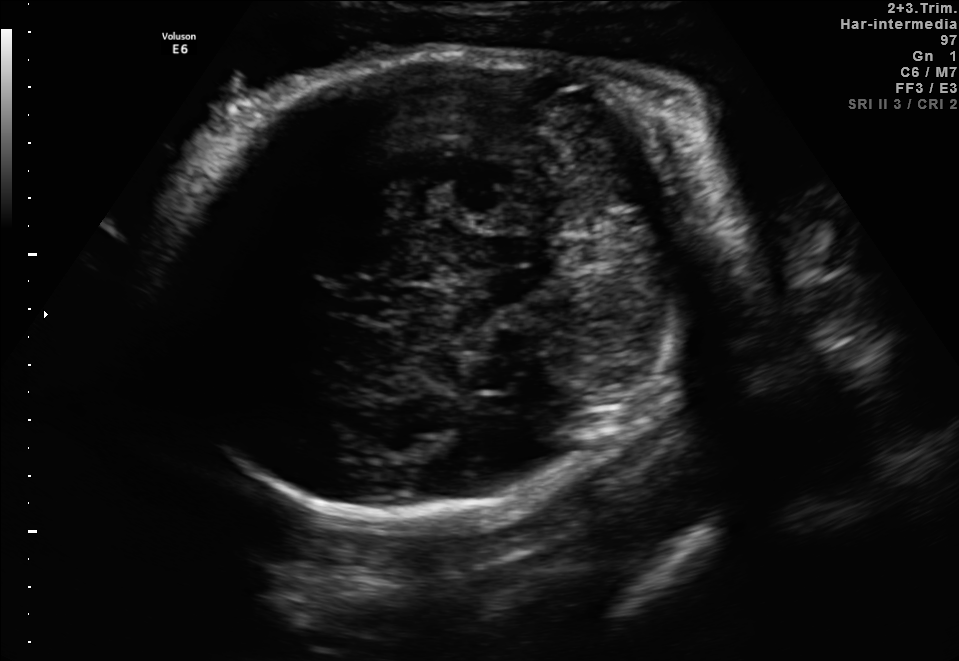
In this fetal brain, trans-thalamic plane, give bounding boxes for the head outline, cavum septum pellucidum (CSP), and lateral ventricle (LV), where visible.

Head: [161,53,686,528]